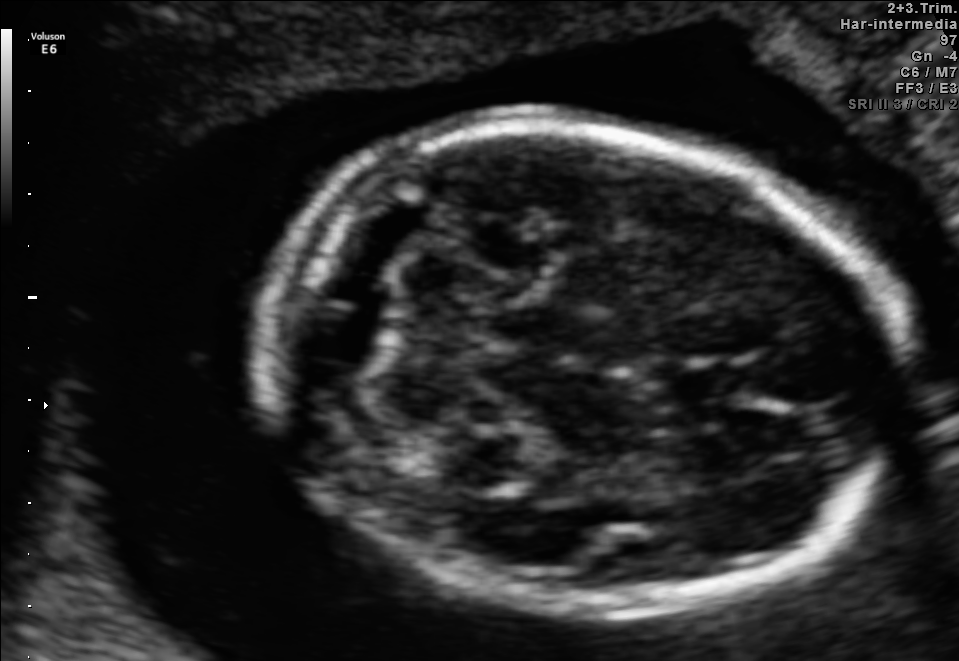
In this fetal brain, trans-cerebellum plane, give the bounding box of the cavum septum pellucidum.

[663,355,752,407]